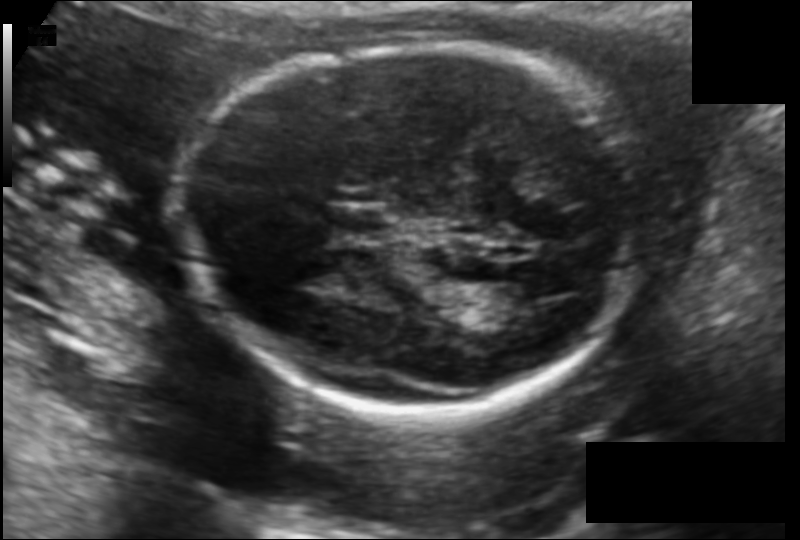
Estimate the fetal head circumference from this 2D ultrasound. Image width: 98.5 mm.

Head circumference: 165.8 mm.